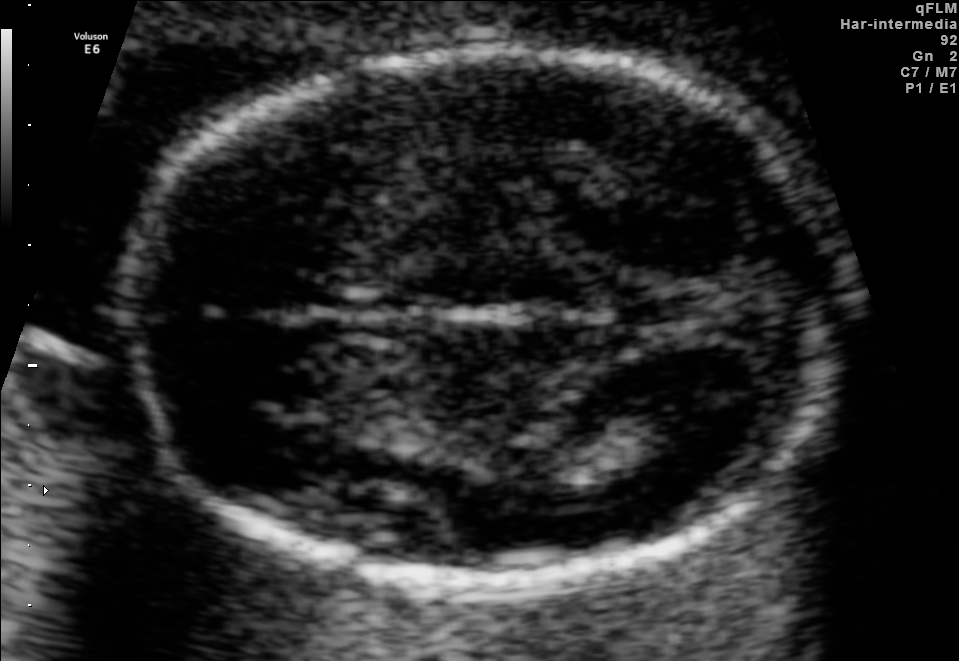
In this fetal brain, trans-thalamic plane, give the bounding box of the fetal head.

[124,52,841,577]